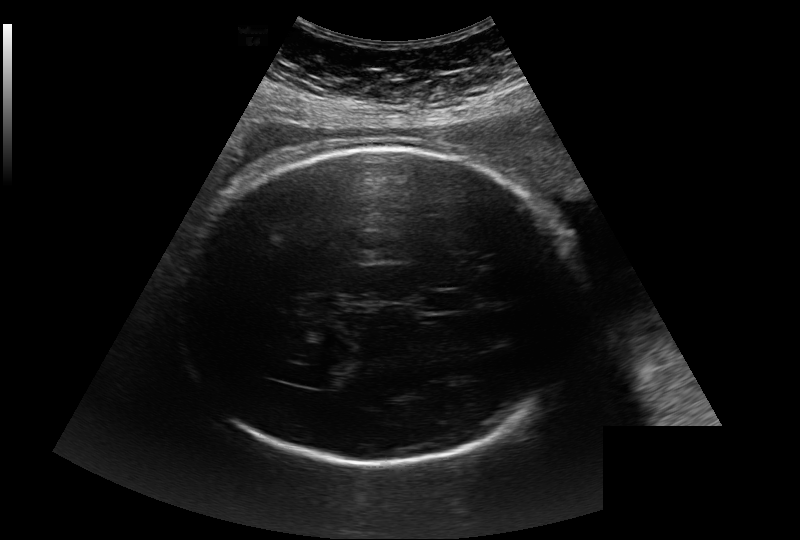
Fetal head ultrasound. Image width: 227.4 mm. Locate the fetal head.

Head: [178,147,579,465]